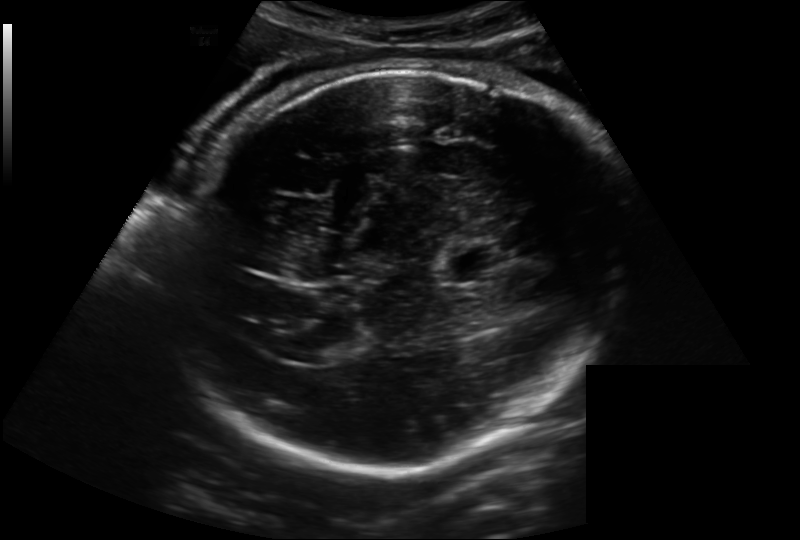
In this fetal head ultrasound, give the bounding box of the lateral ventricle. Image width: 177.2 mm.

[293,339,336,365]